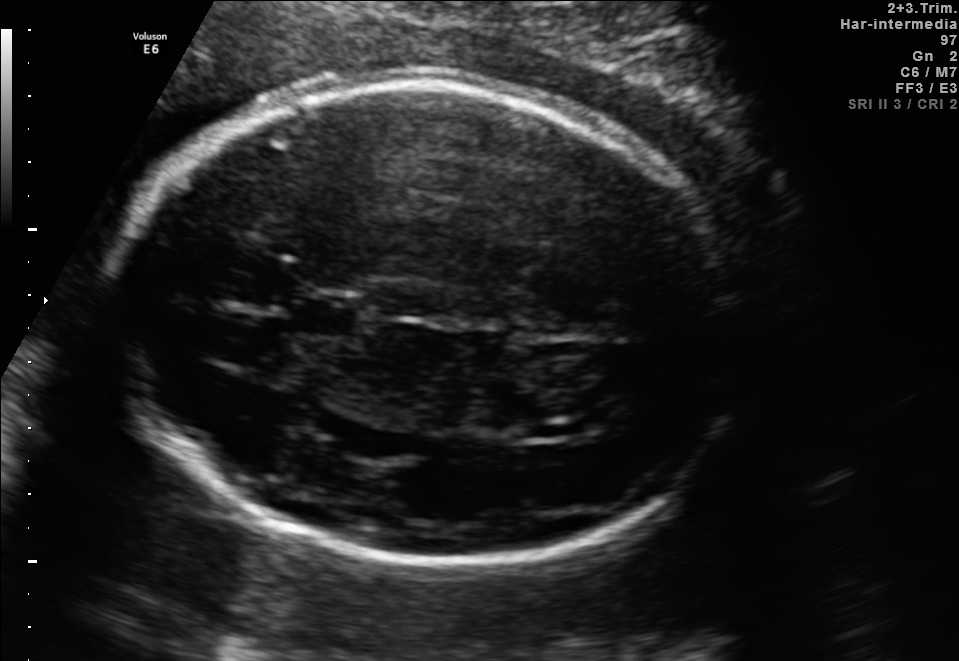
Fetal brain, trans-ventricular plane. Where is the fetal head?

Head bounding box: [100,68,763,577]